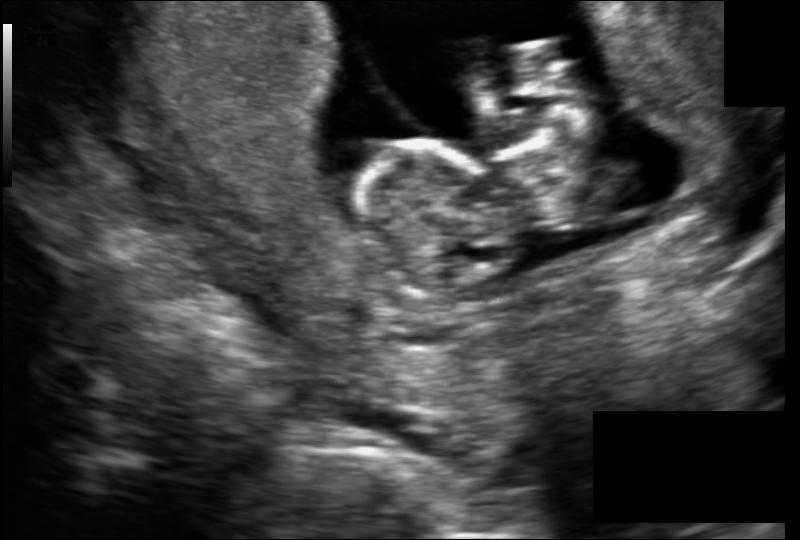
In this fetal head ultrasound, give bounding boxes for the head outline, cavum septum pellucidum (CSP), and lateral ventricle (LV), where visible. Image width: 97.2 mm.

Head: [355,139,510,297]